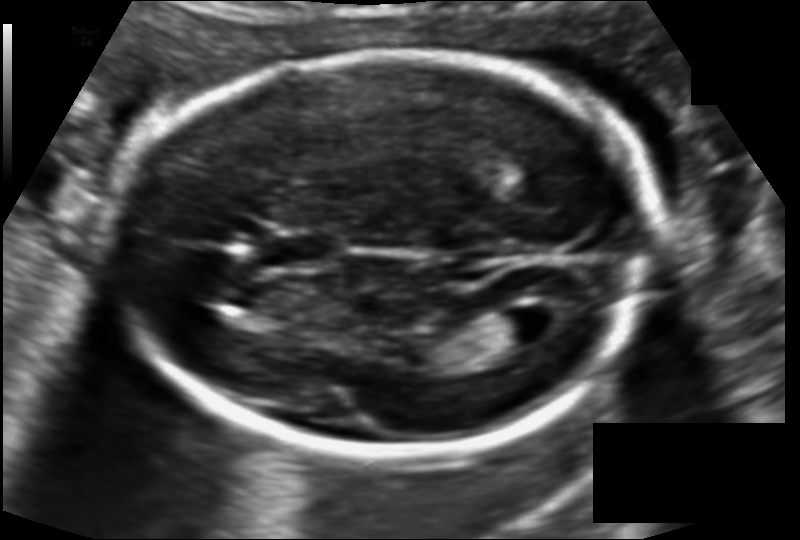
Measure the fetal head circumference shown in this ultrasound image. Image width: 92.2 mm.

Head circumference: 178.0 mm.